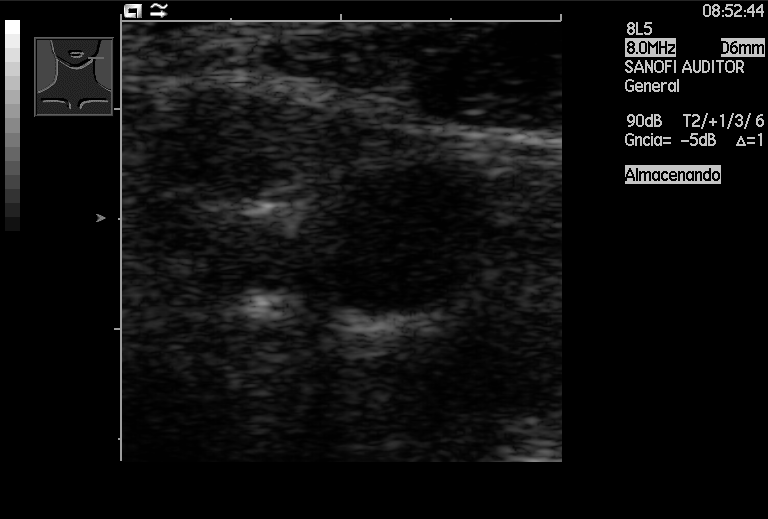
This is a 2D ultrasound frame. Does it show fetal abdomen, fetal brain, fetal femur, fetal thorax, maternal cervix, or other? If it's fetal brain and one of the three standard brain planes (trans-thalamic, trans-cerebellum, trans-ventricular), name which.

Other